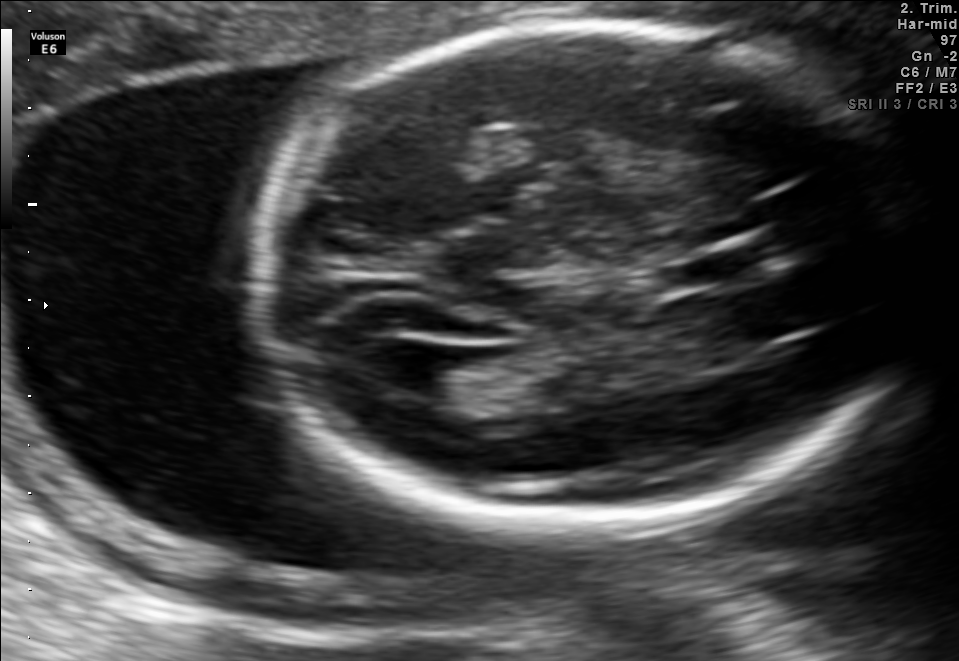
Fetal brain, trans-ventricular plane. Give [x1,y1,x2,y2] bounding boxes for each visible structure among: fetal head, CSP, LV.

Head: [243,15,934,544]
CSP: [661,244,752,298]
Lateral ventricle: [366,337,455,400]